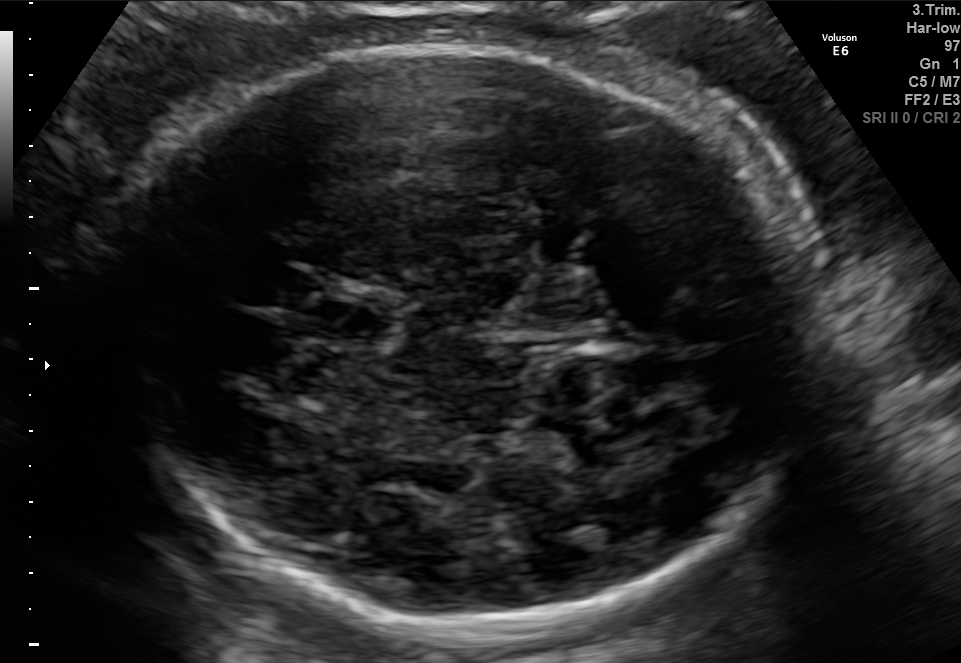
Fetal brain, trans-thalamic plane. Locate the fetal head and, if visible, the cavum septum pellucidum (CSP) and lateral ventricle (LV). Give bounding boxes as [x1,y1,x2,y2].

Head: [124,43,803,634]
CSP: [323,300,390,347]